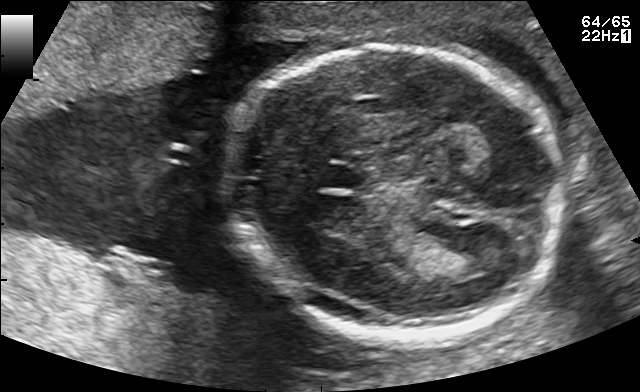
Fetal brain, trans-thalamic plane. Locate the fetal head.

Head: [229,44,559,342]